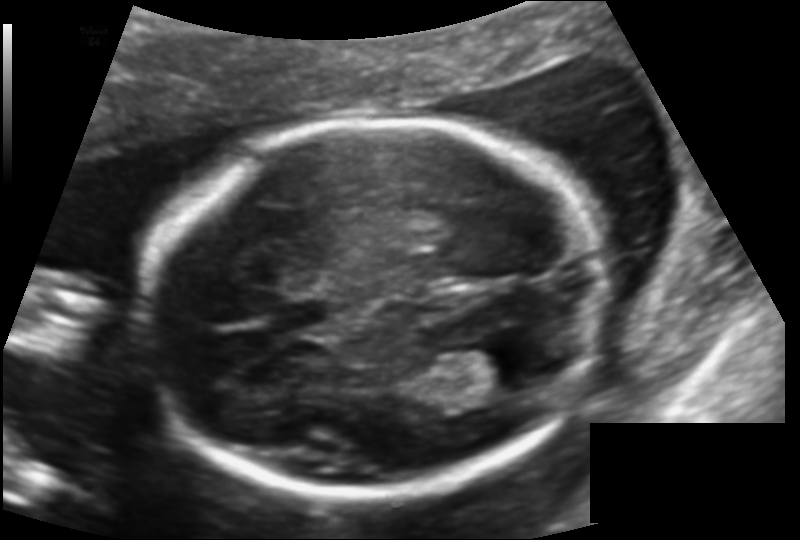
Fetal head ultrasound. Image width: 105.2 mm. Give [x1,y1,x2,y2] bounding boxes for each visible structure among: fetal head, CSP, LV.

Head: [147,118,603,495]
CSP: [267,294,336,336]
Lateral ventricle: [450,338,542,395]